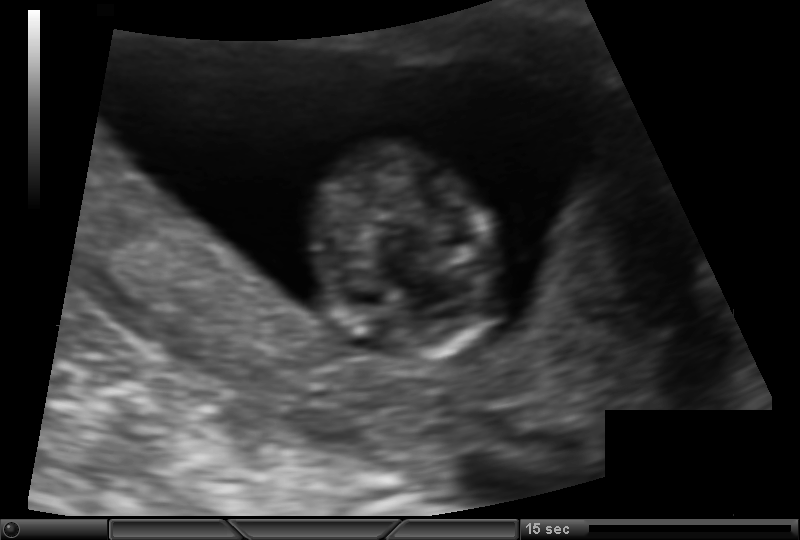
From this fetal ultrasound, estimate the head circumference (image width 84.2 mm).

Head circumference: 73.2 mm.